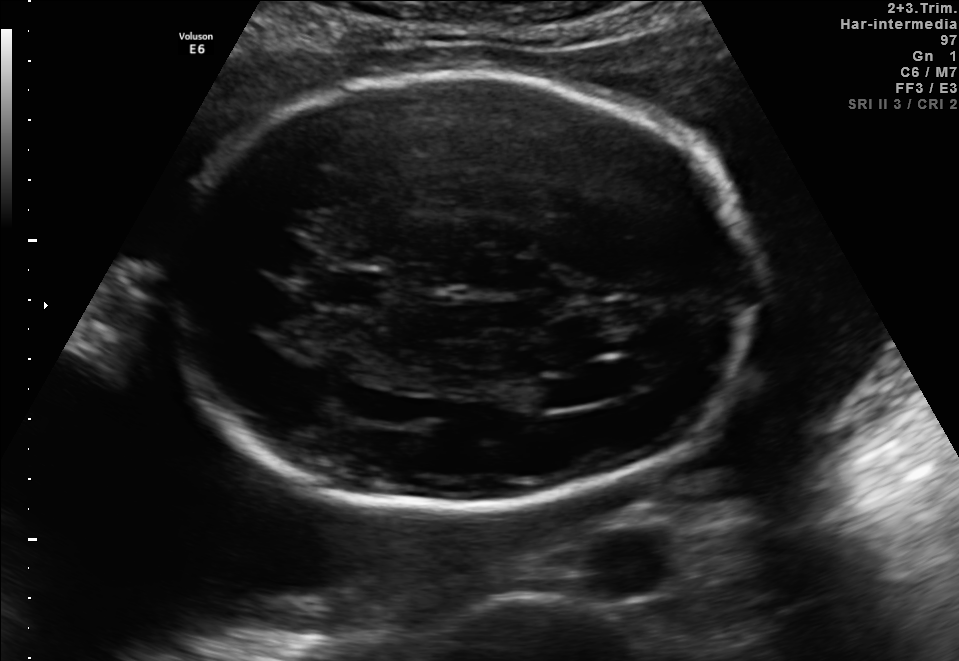
Fetal brain, trans-ventricular plane. Locate the fetal head.

Head: [166,68,759,513]